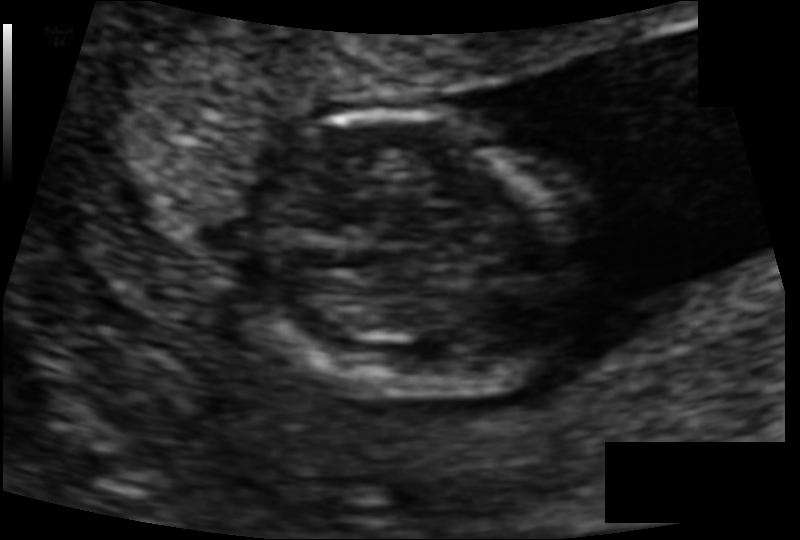
In this fetal head ultrasound, give bounding boxes for the head outline, cavum septum pellucidum (CSP), and lateral ventricle (LV), where visible. Image width: 62.1 mm.

Head: [247,114,596,399]